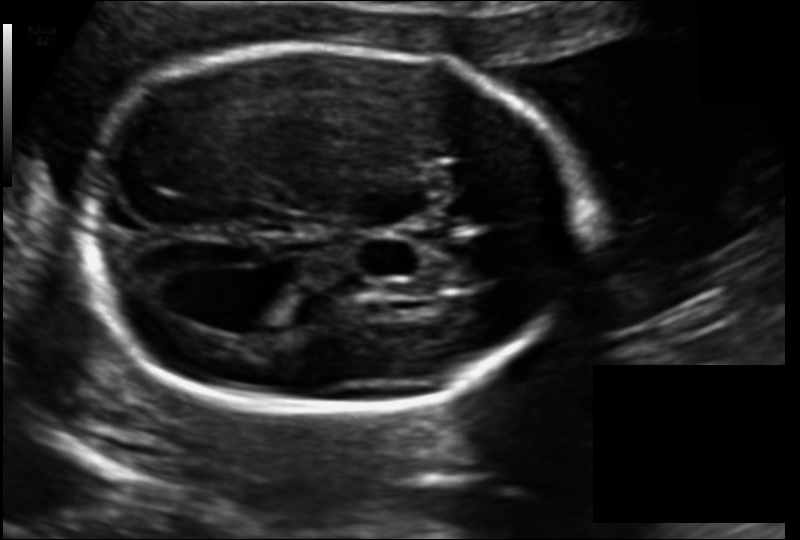
Fetal head ultrasound. Image width: 102.4 mm. Give [x1,y1,x2,y2] bounding boxes for each visible structure among: fetal head, CSP, LV.

Head: [78,47,580,409]